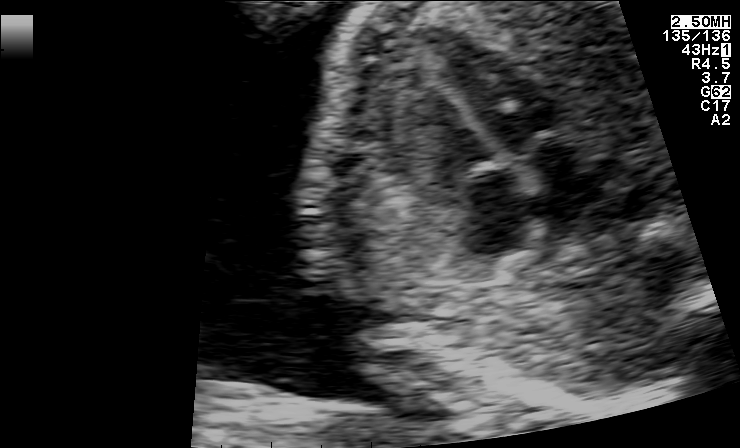
This is a 2D ultrasound frame. Does it show fetal abdomen, fetal brain, fetal femur, fetal thorax, maternal cervix, or other? If it's fetal brain and one of the three standard brain planes (trans-thalamic, trans-cerebellum, trans-ventricular), name which.

Fetal thorax